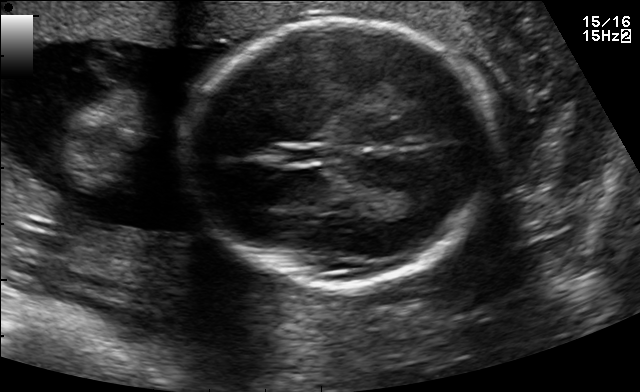
In this fetal brain, trans-thalamic plane, give the bounding box of the fetal head.

[188,23,495,288]